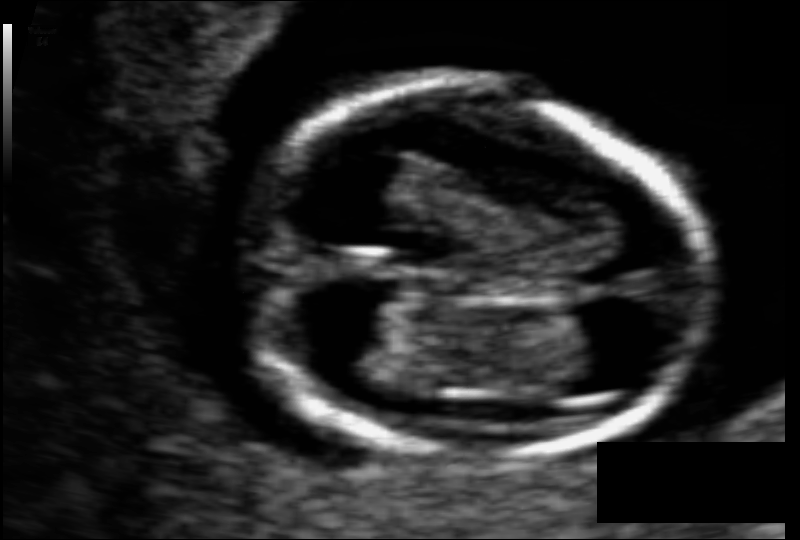
Fetal head ultrasound. Image width: 50.4 mm. Locate the fetal head and, if visible, the cavum septum pellucidum (CSP) and lateral ventricle (LV). Give bounding boxes as [x1,y1,x2,y2].

Head: [244,83,706,459]